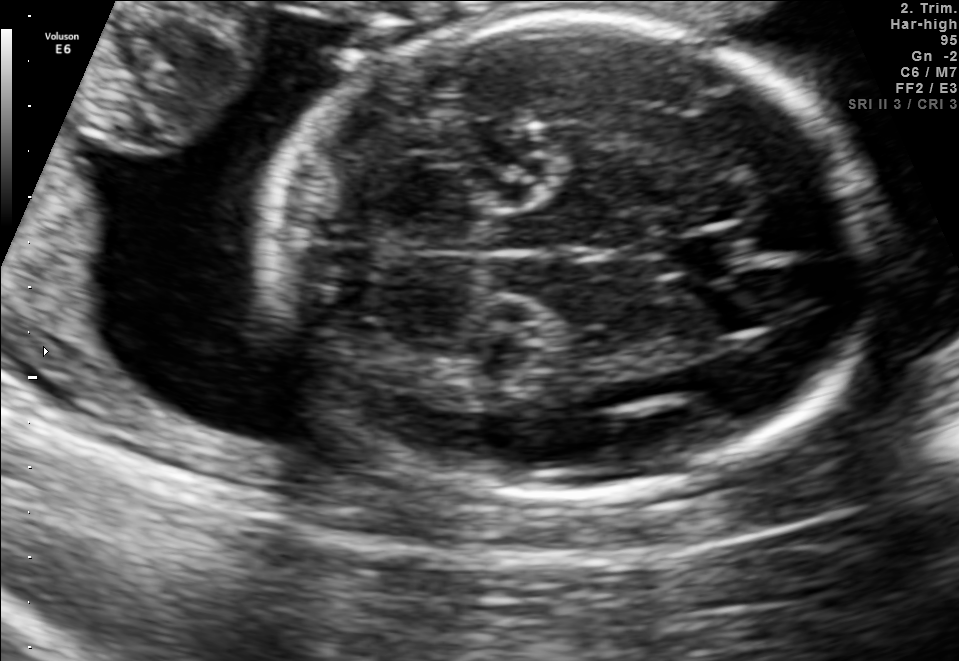
Fetal brain, trans-cerebellum plane. Locate the cavum septum pellucidum.

CSP: [667,219,754,289]